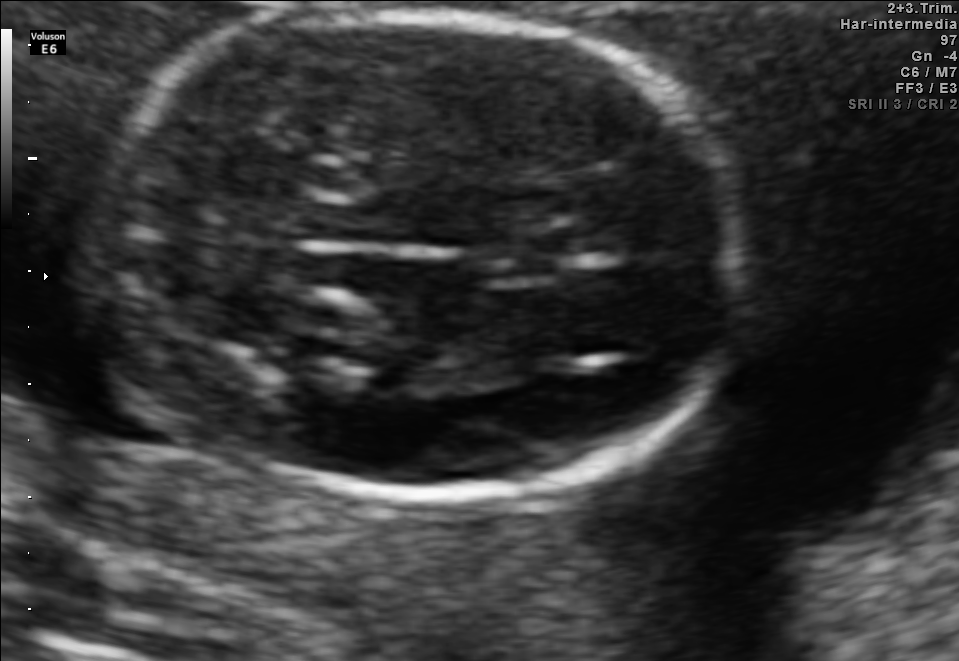
Fetal brain, trans-thalamic plane. Locate the cavum septum pellucidum.

CSP: [532,223,616,258]